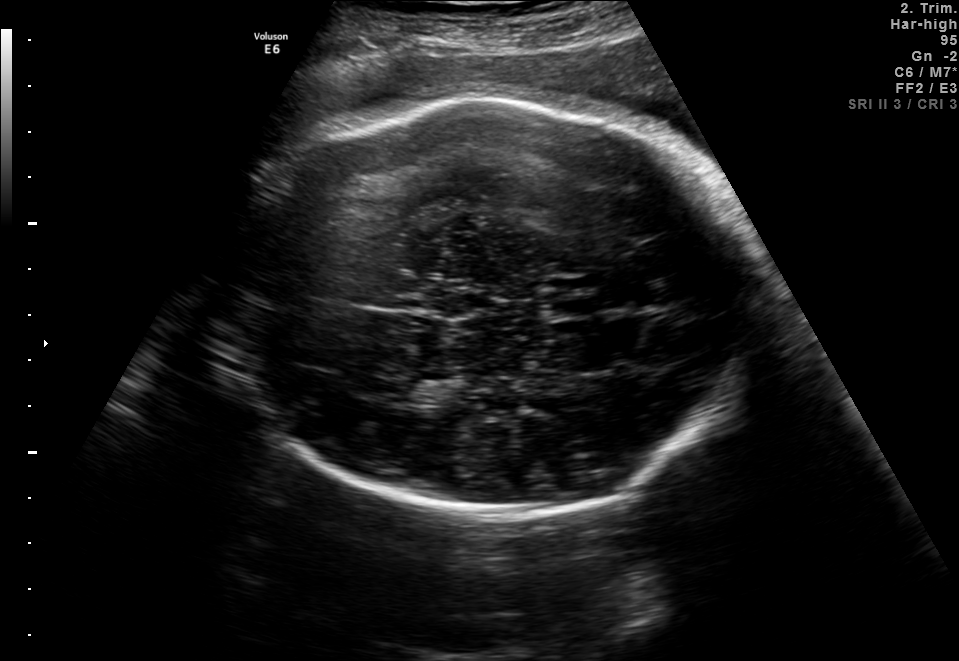
Fetal brain, trans-thalamic plane. Give [x1,y1,x2,y2] bounding boxes for each visible structure among: fetal head, CSP, LV.

Head: [214,99,757,514]
CSP: [545,292,599,323]